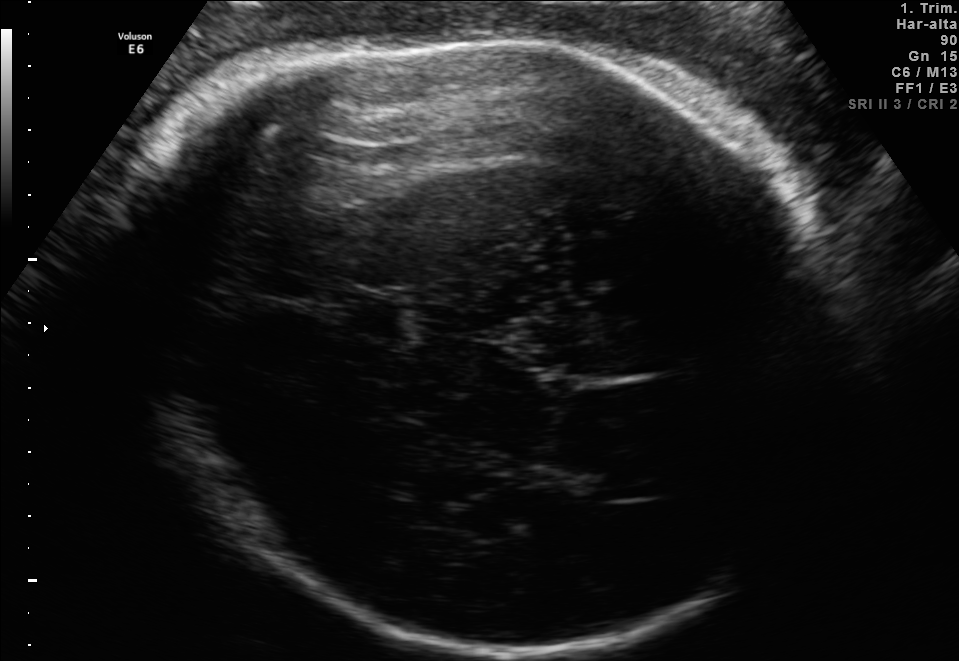
Fetal brain, trans-thalamic plane. Where is the cavum septum pellucidum?

CSP bounding box: [335,290,404,339]